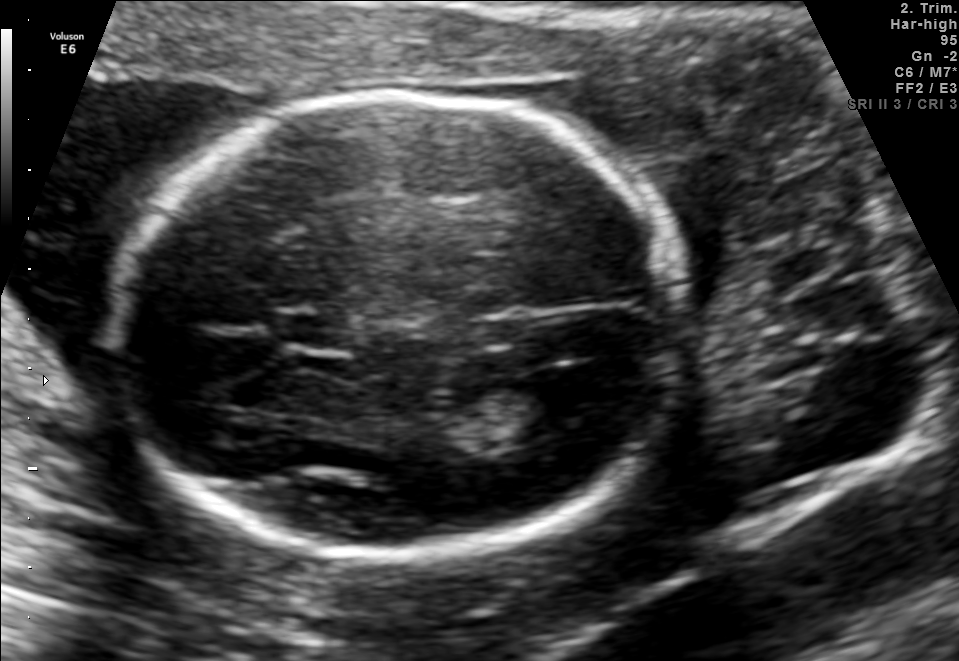
In this fetal brain, trans-ventricular plane, give the bounding box of the fetal head.

[103,86,700,567]